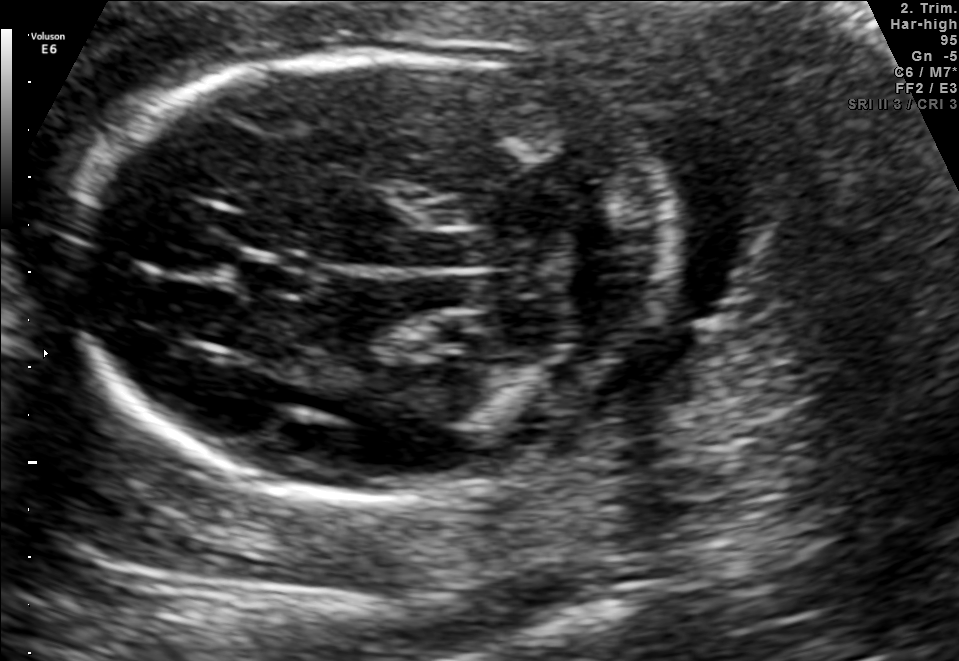
In this fetal brain, trans-cerebellum plane, give the bounding box of the fetal head.

[68,55,673,496]